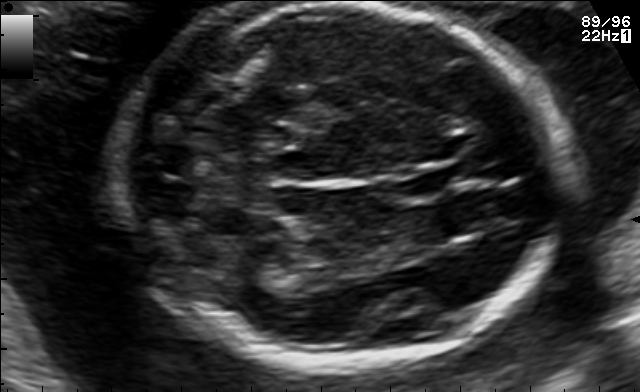
Fetal brain, trans-thalamic plane. Locate the fetal head and, if visible, the cavum septum pellucidum (CSP) and lateral ventricle (LV). Give bounding boxes as [x1,y1,x2,y2].

Head: [115,2,558,365]